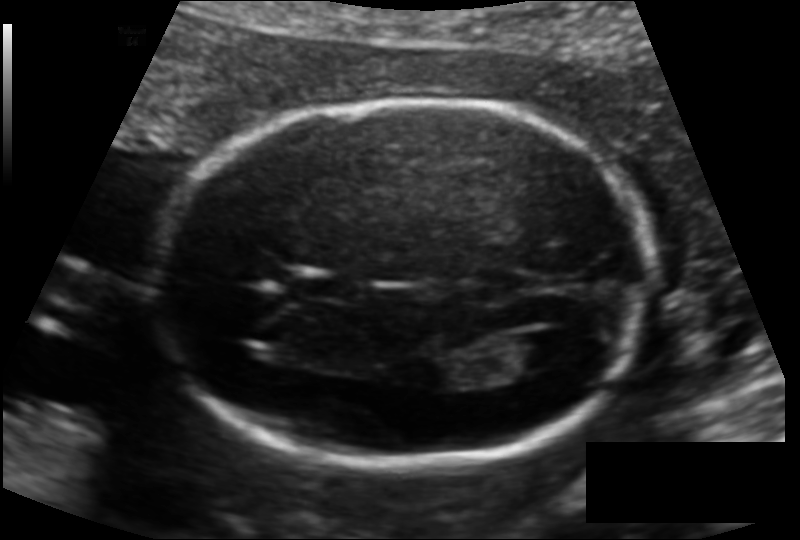
In this fetal head ultrasound, give the bounding box of the cavum septum pellucidum. Image width: 102.6 mm.

[296,271,360,301]